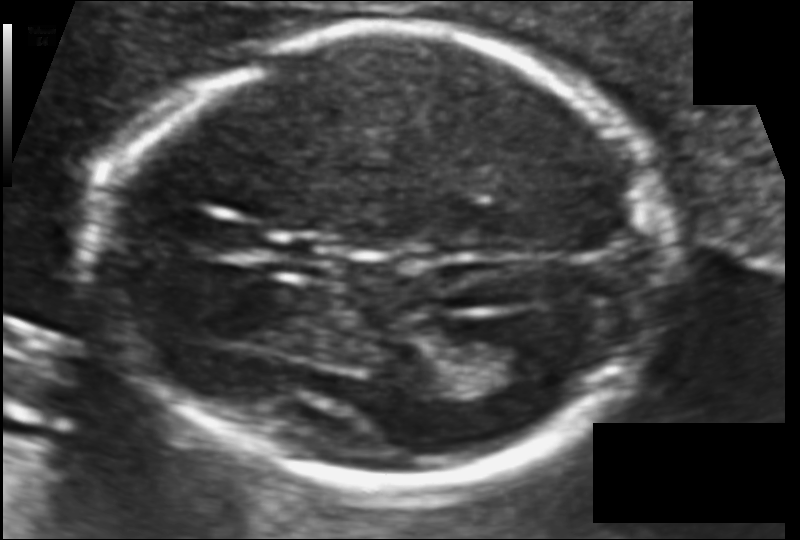
Fetal head ultrasound. Image width: 78.9 mm. Locate the fetal head.

Head: [102,28,662,488]